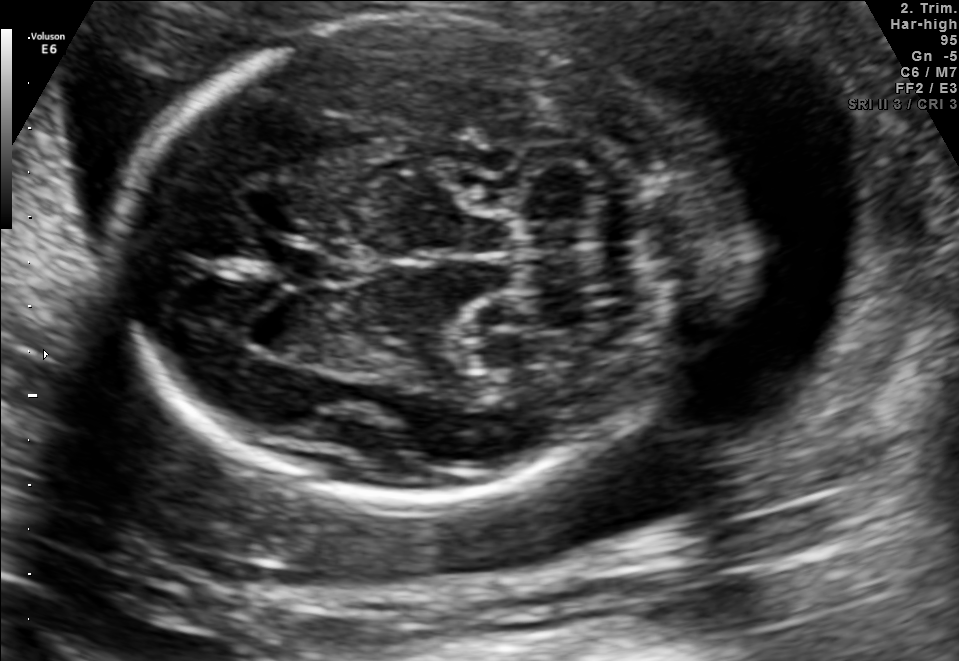
In this fetal brain, trans-cerebellum plane, give the bounding box of the fetal head.

[124,14,719,501]